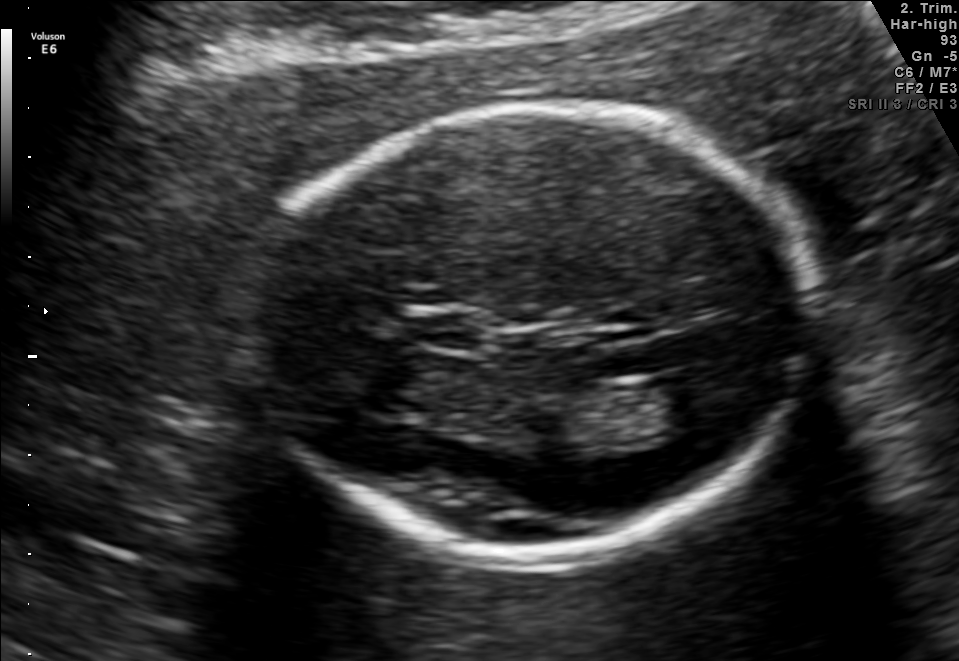
In this fetal brain, trans-thalamic plane, give the bounding box of the fetal head.

[253,105,810,550]